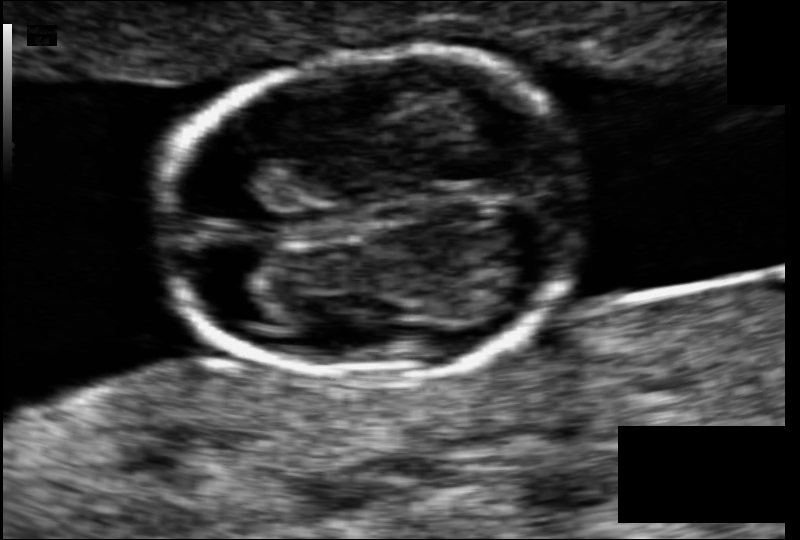
Estimate the fetal head circumference from this 2D ultrasound. Image width: 50.6 mm.

Head circumference: 77.2 mm.